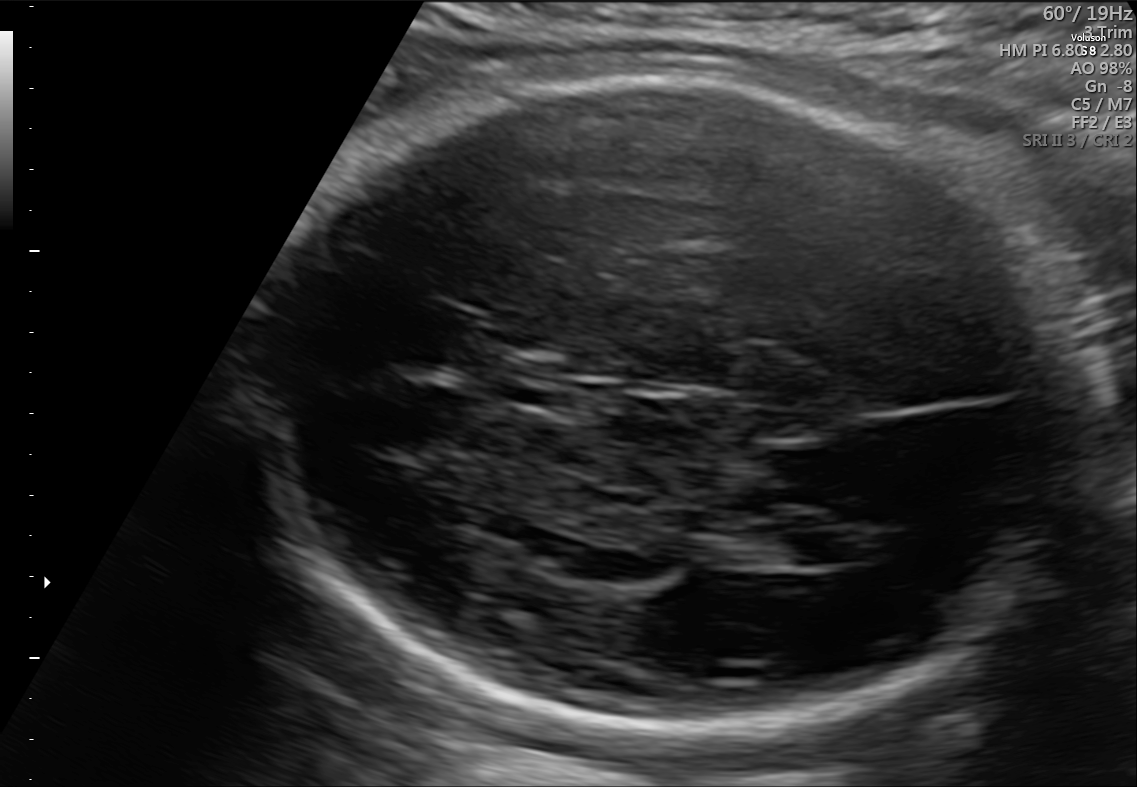
Fetal brain, trans-ventricular plane. Locate the fetal head and, if visible, the cavum septum pellucidum (CSP) and lateral ventricle (LV). Give bounding boxes as [x1,y1,x2,y2].

Head: [253,54,1107,748]
CSP: [494,355,583,413]
Lateral ventricle: [783,531,874,565]